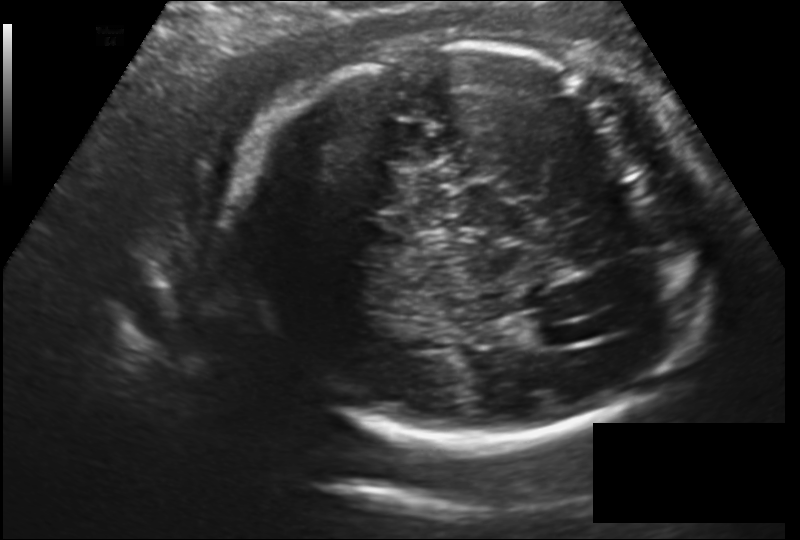
In this fetal head ultrasound, give bounding boxes for the head outline, cavum septum pellucidum (CSP), and lateral ventricle (LV), where visible. Image width: 142.0 mm.

Head: [234,43,712,444]
Lateral ventricle: [528,321,577,350]